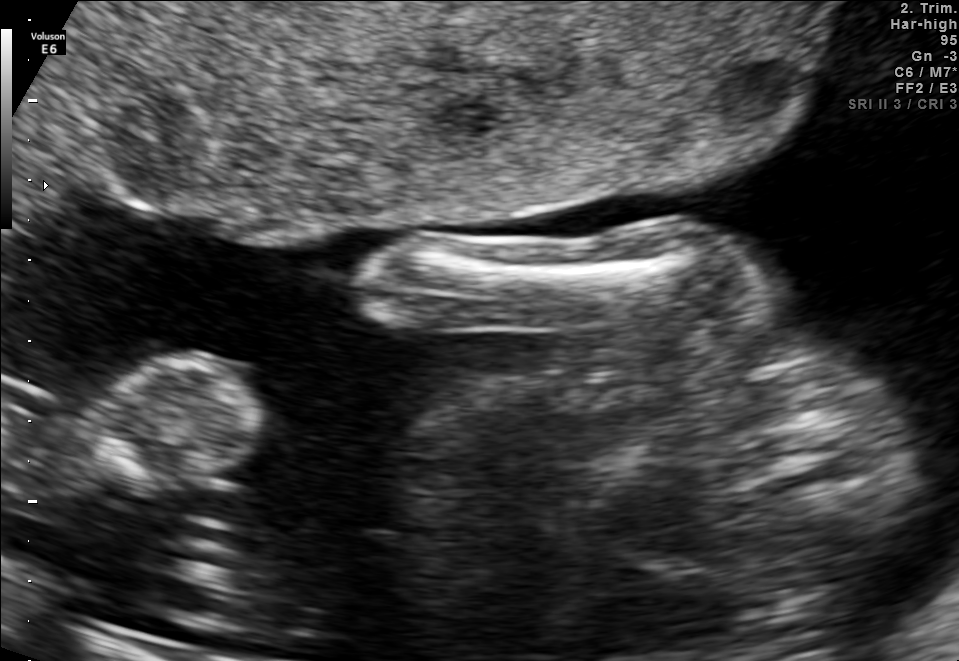
Identify the standard plane in this ultrasound image: fetal abdomen, fetal brain, fetal femur, fetal thorax, maternal cervix, or other. If it's fetal brain and one of the three standard brain planes (trans-thalamic, trans-cerebellum, trans-ventricular), name which.

Other